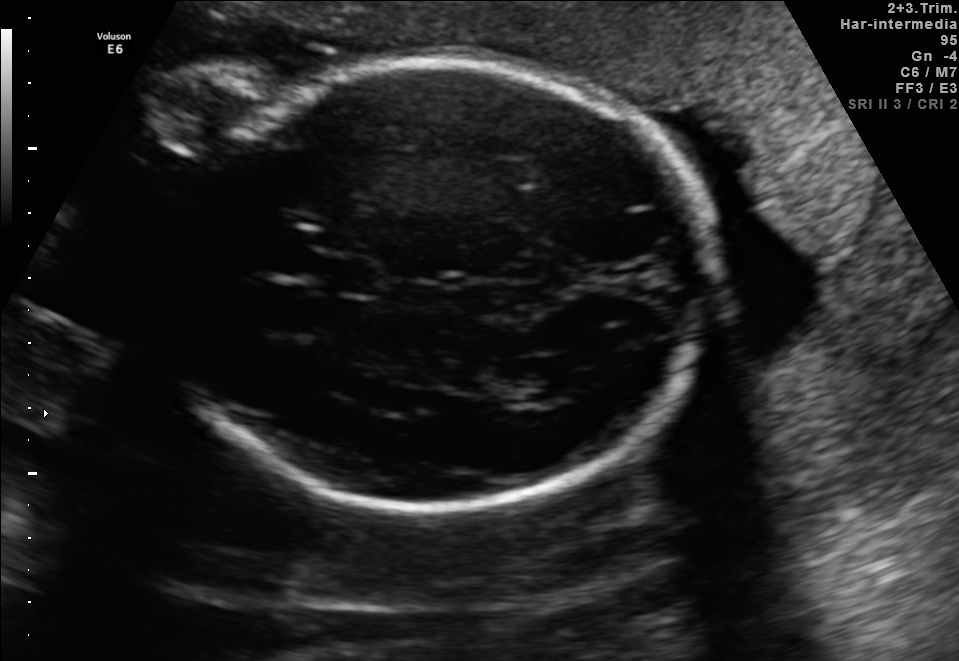
In this fetal brain, trans-ventricular plane, give the bounding box of the cavum septum pellucidum.

[322,261,380,295]